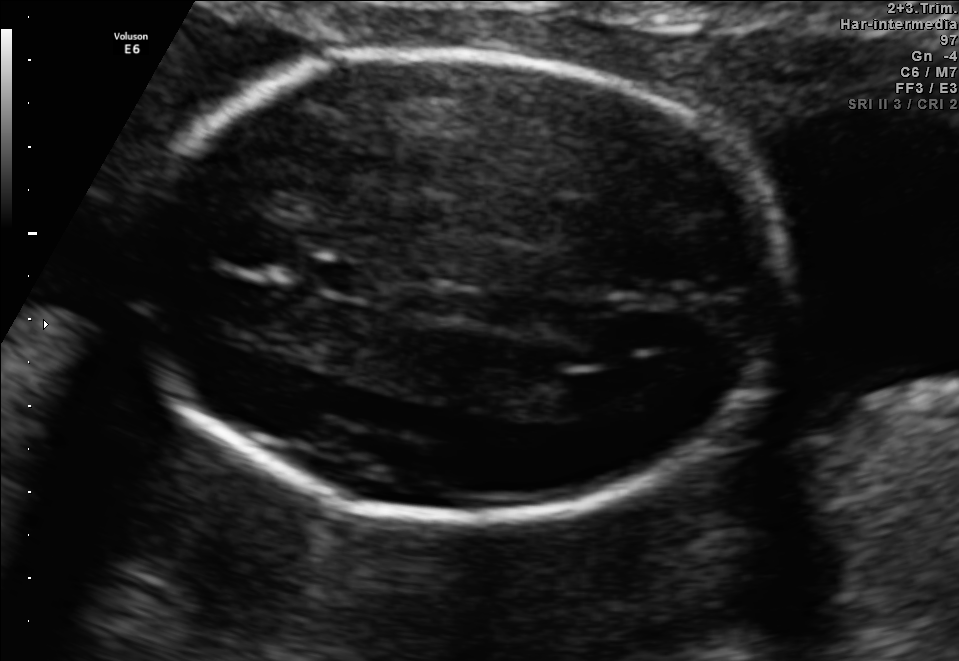
Fetal brain, trans-ventricular plane. Locate the fetal head.

Head: [118,46,805,531]